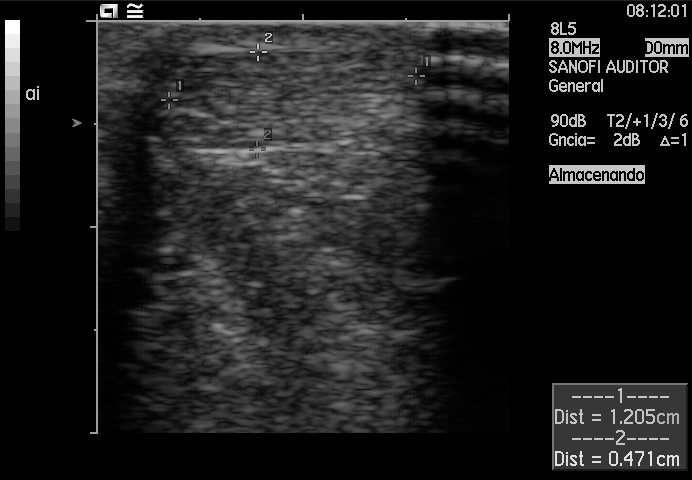
Which standard ultrasound plane is shown: fetal abdomen, fetal brain, fetal femur, fetal thorax, maternal cervix, or other? If it's fetal brain and one of the three standard brain planes (trans-thalamic, trans-cerebellum, trans-ventricular), name which.

Other